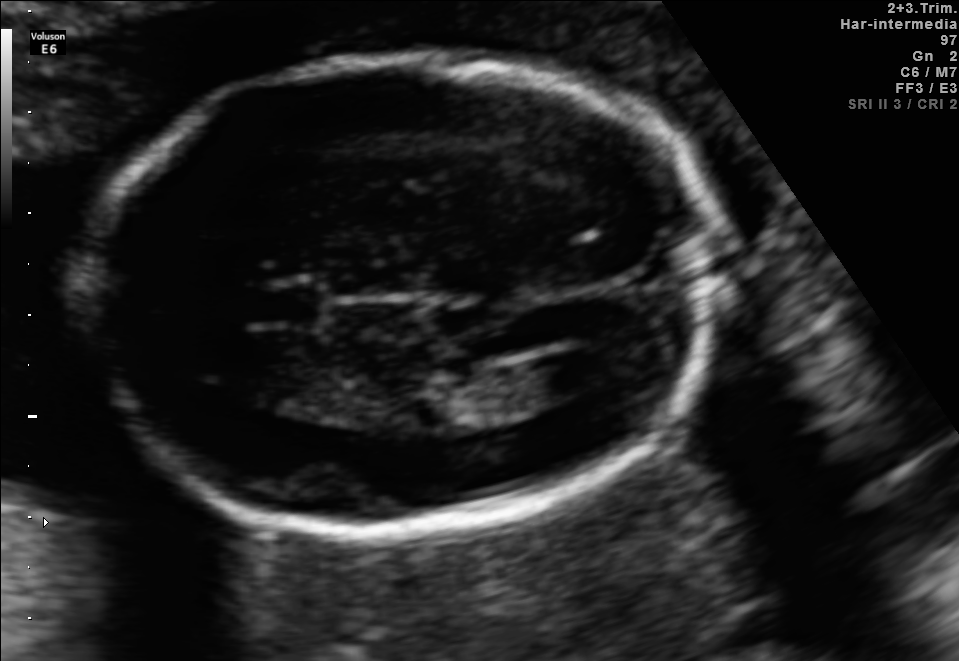
In this fetal brain, trans-ventricular plane, give the bounding box of the fetal head.

[67,49,742,548]